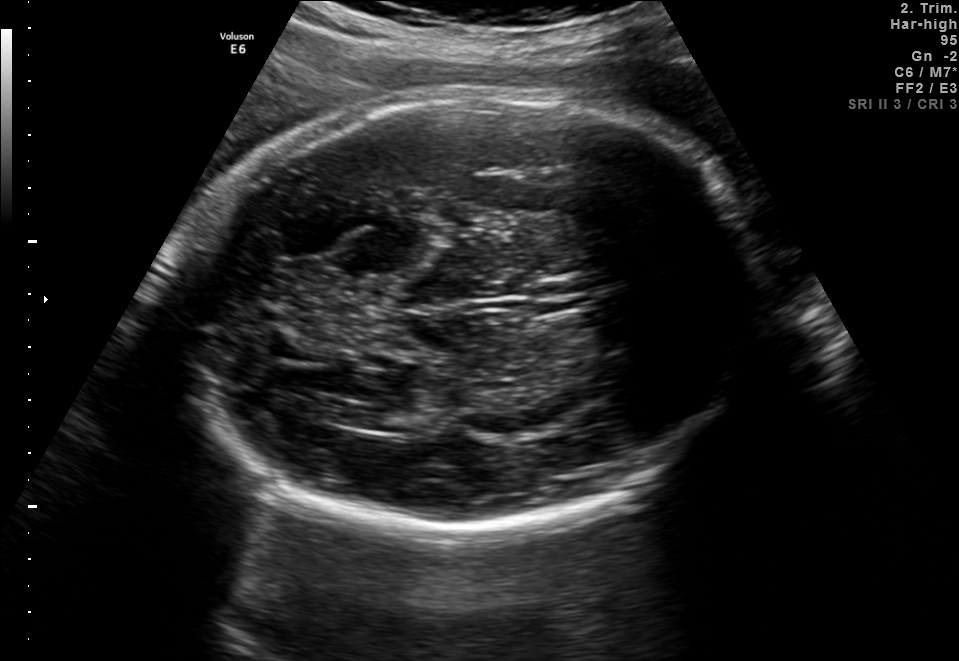
Fetal brain, trans-ventricular plane. Give [x1,y1,x2,y2] bounding boxes for each visible structure among: fetal head, CSP, LV.

Head: [172,85,775,536]
CSP: [524,272,603,318]